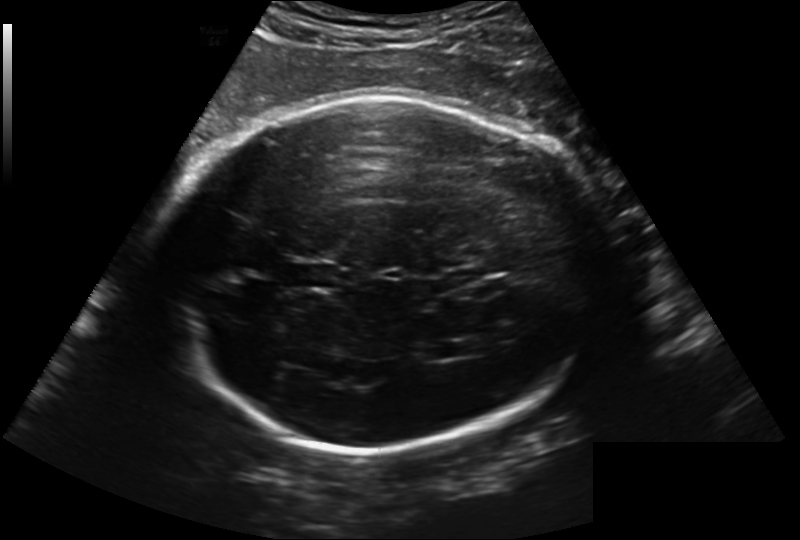
Fetal head ultrasound. Image width: 192.7 mm. Locate the fetal head and, if visible, the cavum septum pellucidum (CSP) and lateral ventricle (LV). Give bounding boxes as [x1,y1,x2,y2].

Head: [166,96,614,450]
CSP: [287,261,338,291]
Lateral ventricle: [422,339,463,363]